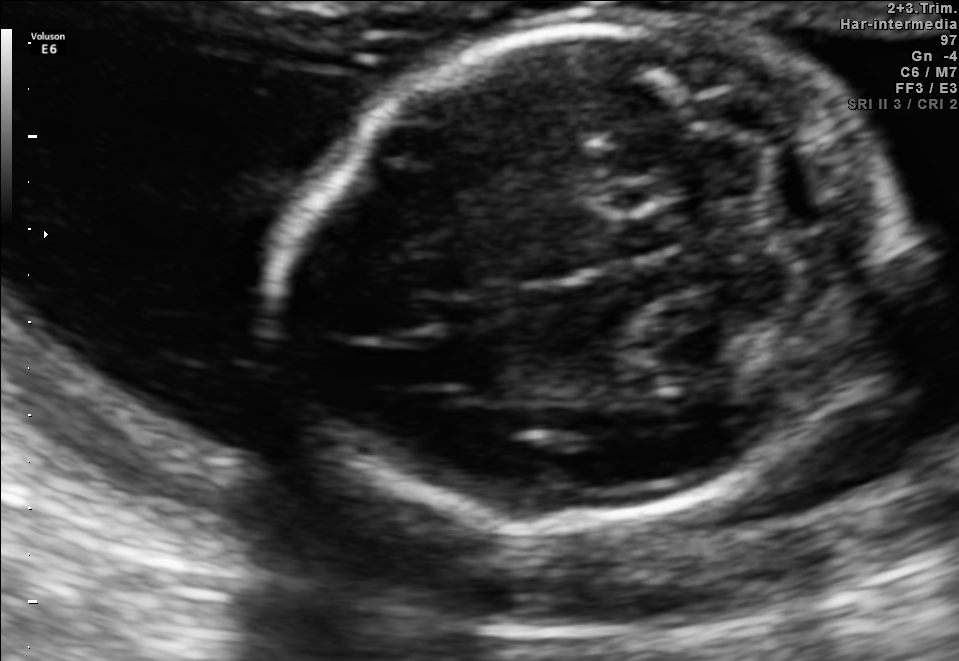
Classify this ultrasound image as one of these — fetal abdomen, fetal brain, fetal femur, fetal thorax, maternal cervix, or other. If it's fetal brain and one of the three standard brain planes (trans-thalamic, trans-cerebellum, trans-ventricular), name which.

Fetal brain (trans-cerebellum plane)